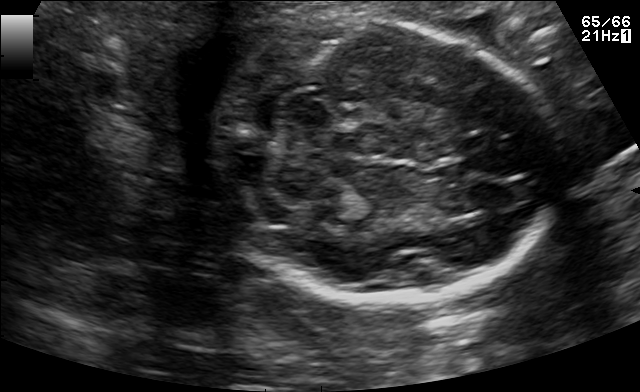
Fetal brain, trans-cerebellum plane. Where is the fetal head?

Head bounding box: [203,20,561,302]